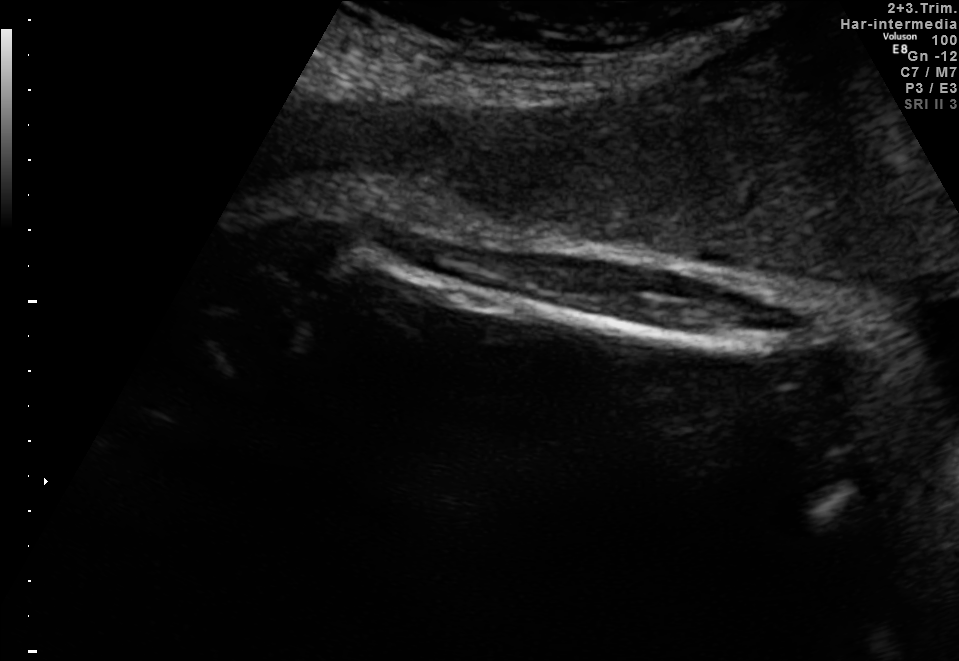
This is a 2D ultrasound frame. Does it show fetal abdomen, fetal brain, fetal femur, fetal thorax, maternal cervix, or other? If it's fetal brain and one of the three standard brain planes (trans-thalamic, trans-cerebellum, trans-ventricular), name which.

Fetal femur